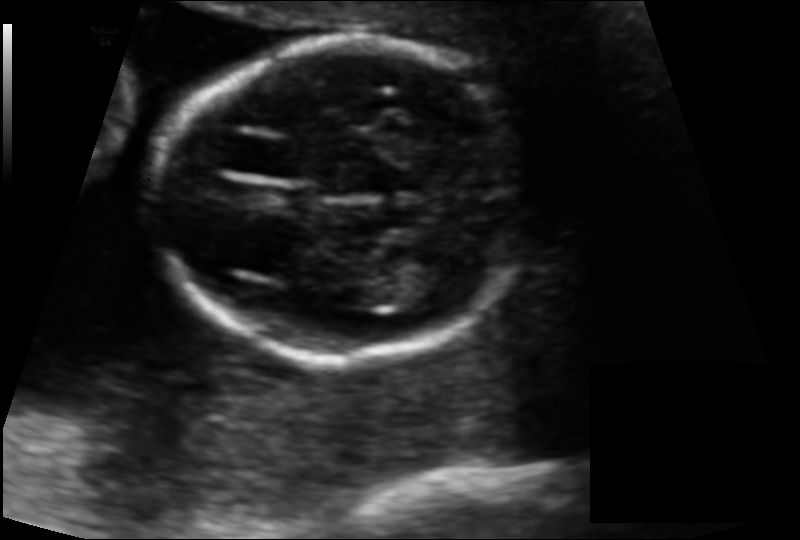
In this fetal head ultrasound, give bounding boxes for the head outline, cavum septum pellucidum (CSP), and lateral ventricle (LV), where visible. Image width: 92.0 mm.

Head: [153,43,525,359]